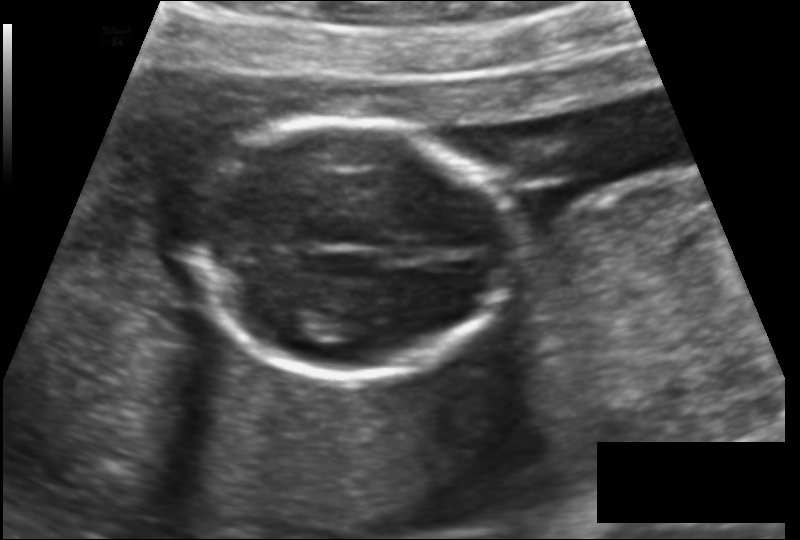
In this fetal head ultrasound, give bounding boxes for the head outline, cavum septum pellucidum (CSP), and lateral ventricle (LV), where visible. Image width: 109.0 mm.

Head: [189,122,515,377]